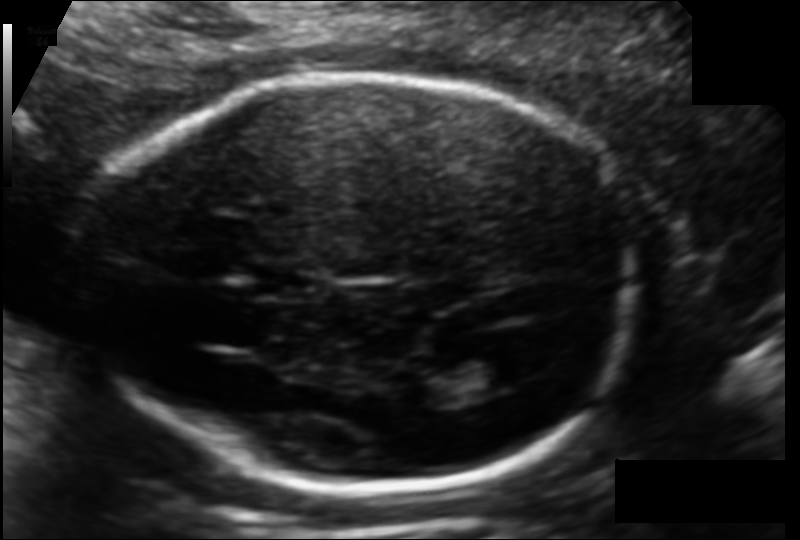
In this fetal head ultrasound, give the bounding box of the lateral ventricle. Image width: 90.5 mm.

[450,344,524,403]